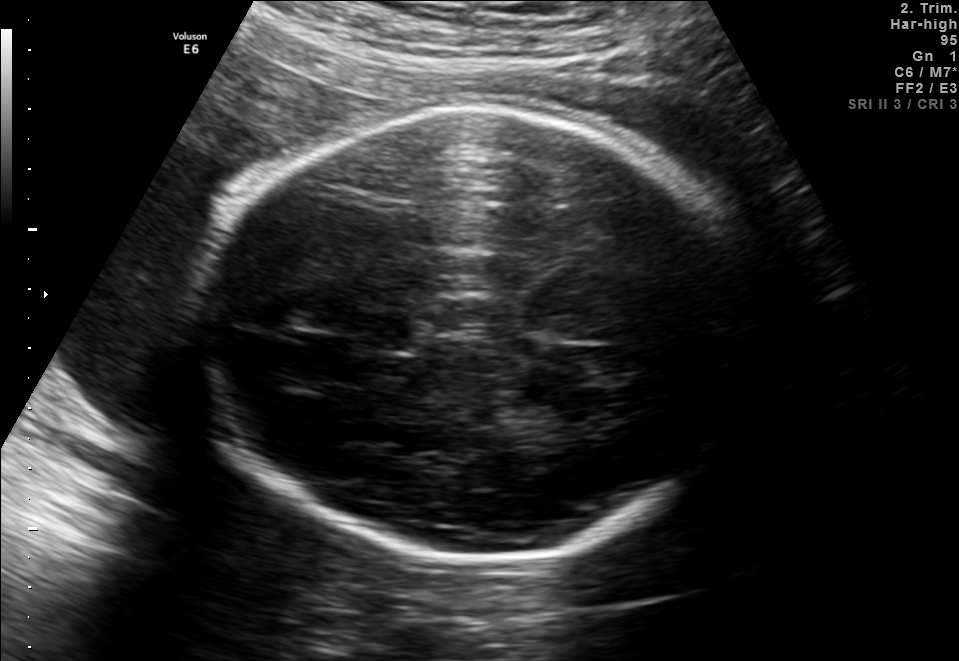
Fetal brain, trans-thalamic plane. Where is the cavum septum pellucidum?

CSP bounding box: [355,313,411,352]